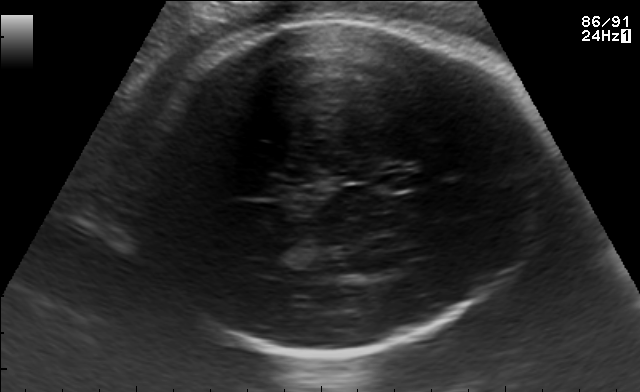
Fetal brain, trans-thalamic plane. Where is the fetal head?

Head bounding box: [118,21,545,353]